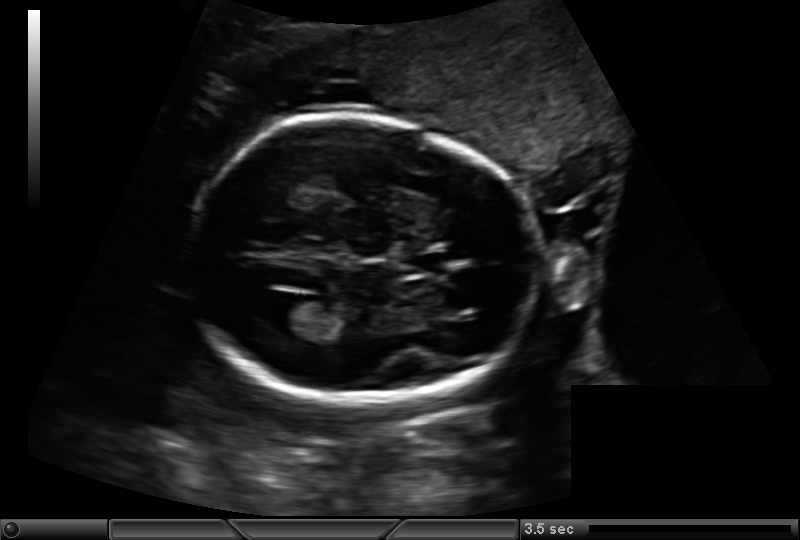
Fetal head ultrasound. Image width: 126.8 mm. Locate the cavum septum pellucidum.

CSP: [409,250,450,274]